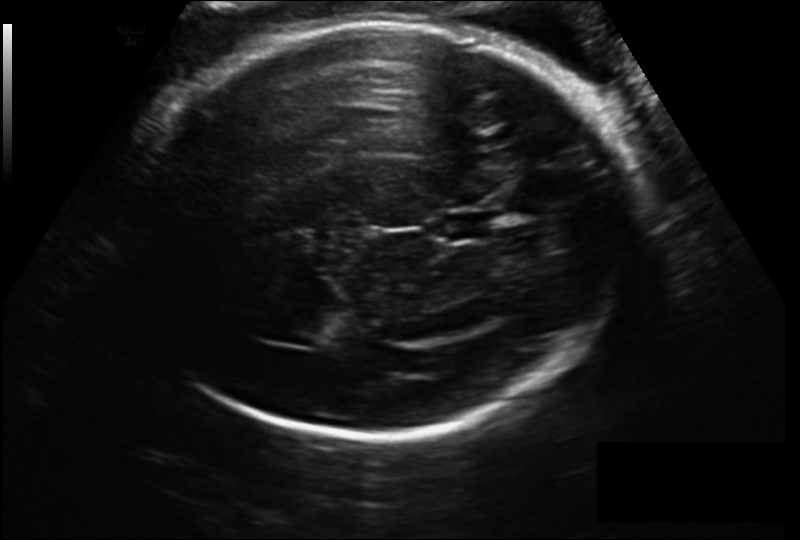
Fetal head ultrasound. Image width: 164.9 mm. Where is the cavum septum pellucidum?

CSP bounding box: [432,208,498,244]